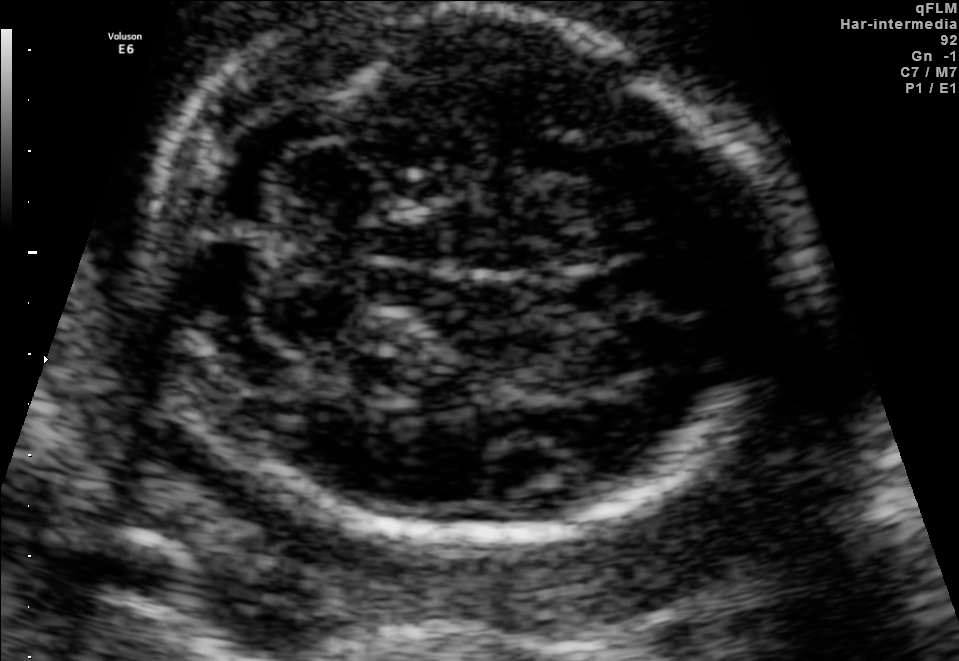
Fetal brain, trans-cerebellum plane. Locate the fetal head.

Head: [147,8,772,537]